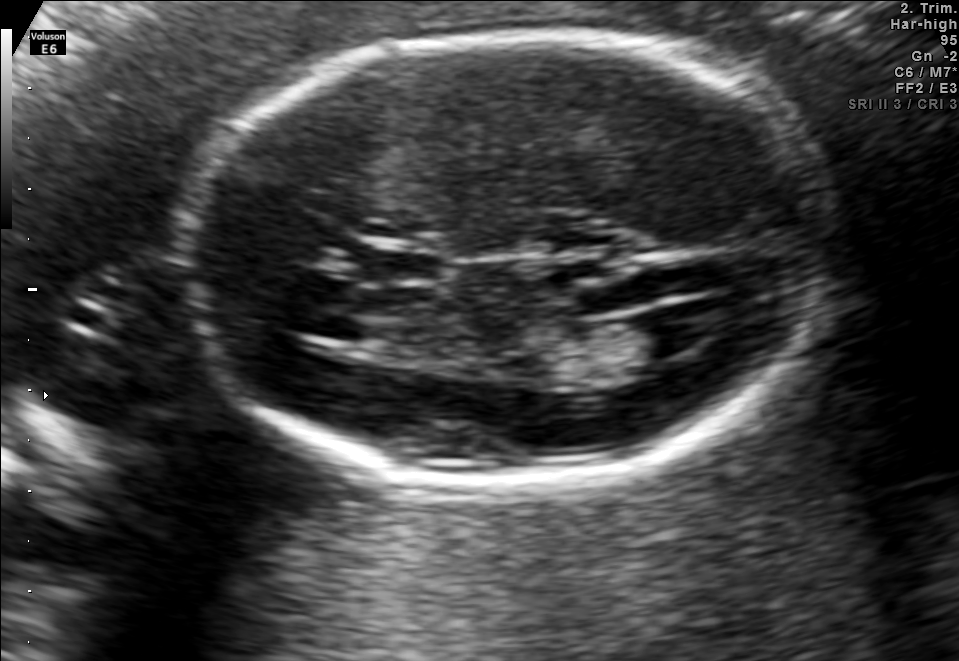
Fetal brain, trans-ventricular plane. Where is the fetal head?

Head bounding box: [166,25,843,494]